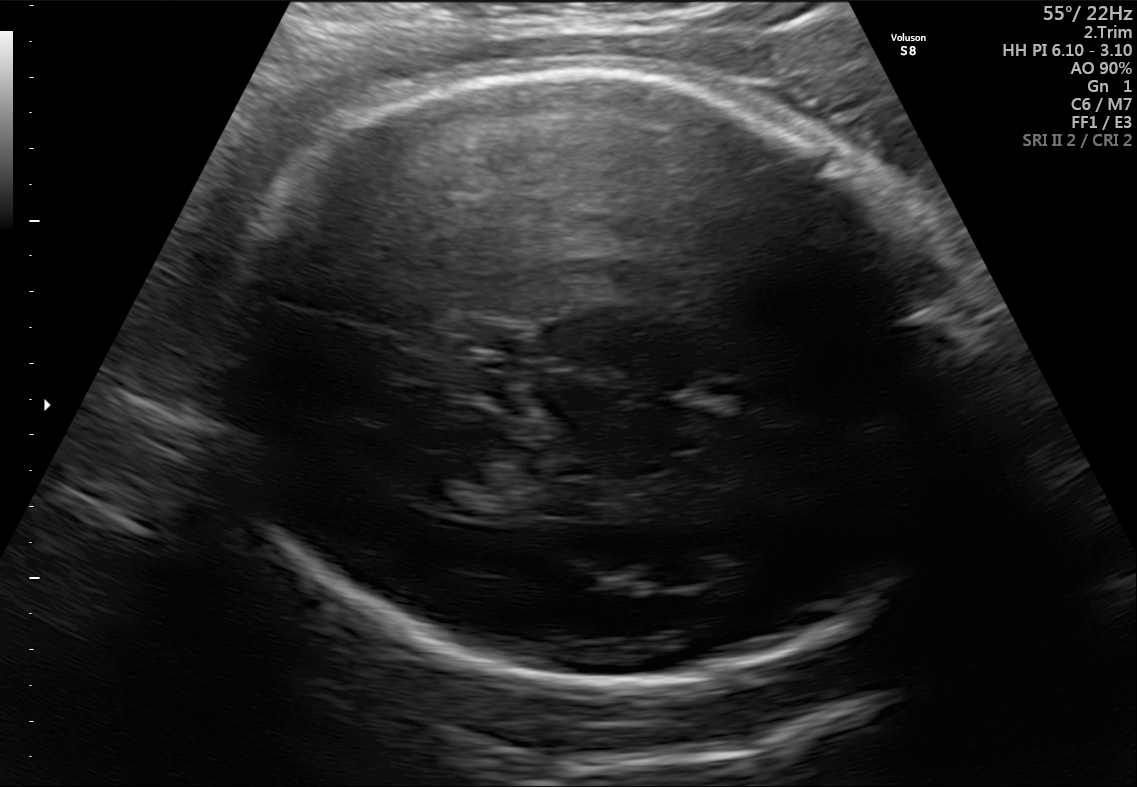
Fetal brain, trans-thalamic plane. Where is the fetal head?

Head bounding box: [213,70,988,681]